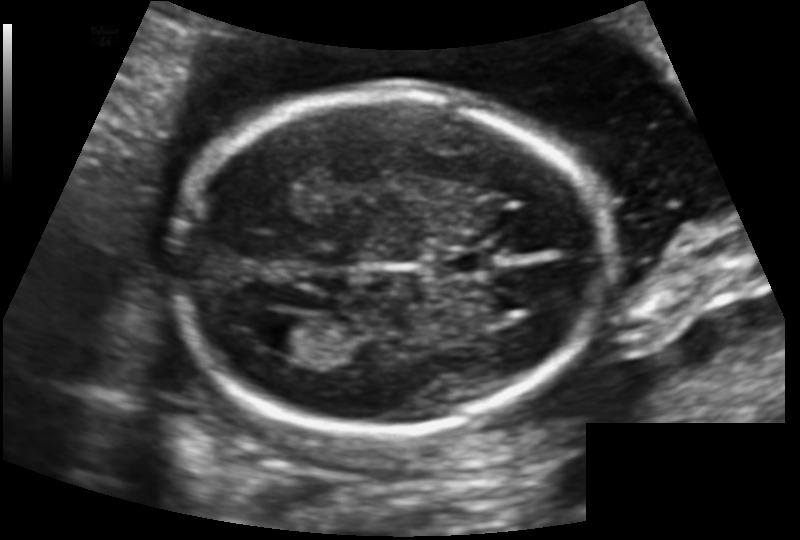
Measure the fetal head circumference shown in this ultrasound image. Image width: 103.5 mm.

Head circumference: 165.0 mm.